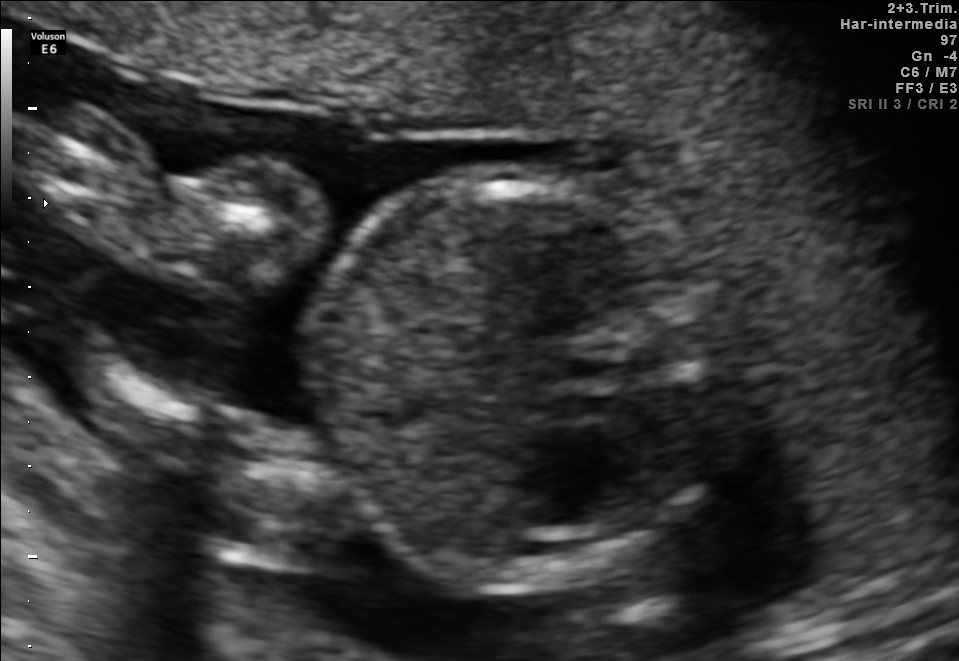
Classify this ultrasound image as one of these — fetal abdomen, fetal brain, fetal femur, fetal thorax, maternal cervix, or other. If it's fetal brain and one of the three standard brain planes (trans-thalamic, trans-cerebellum, trans-ventricular), name which.

Fetal abdomen